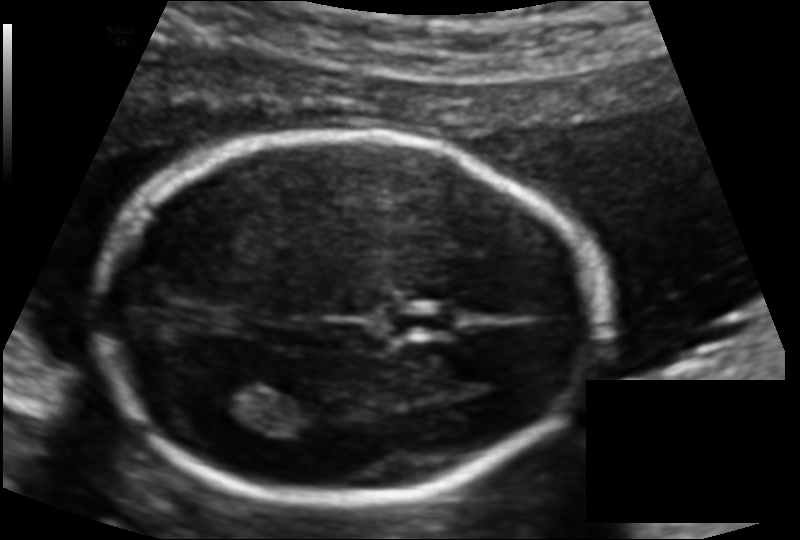
Fetal head ultrasound. Image width: 91.6 mm. Locate the lateral ventricle.

Lateral ventricle: [200,363,285,435]